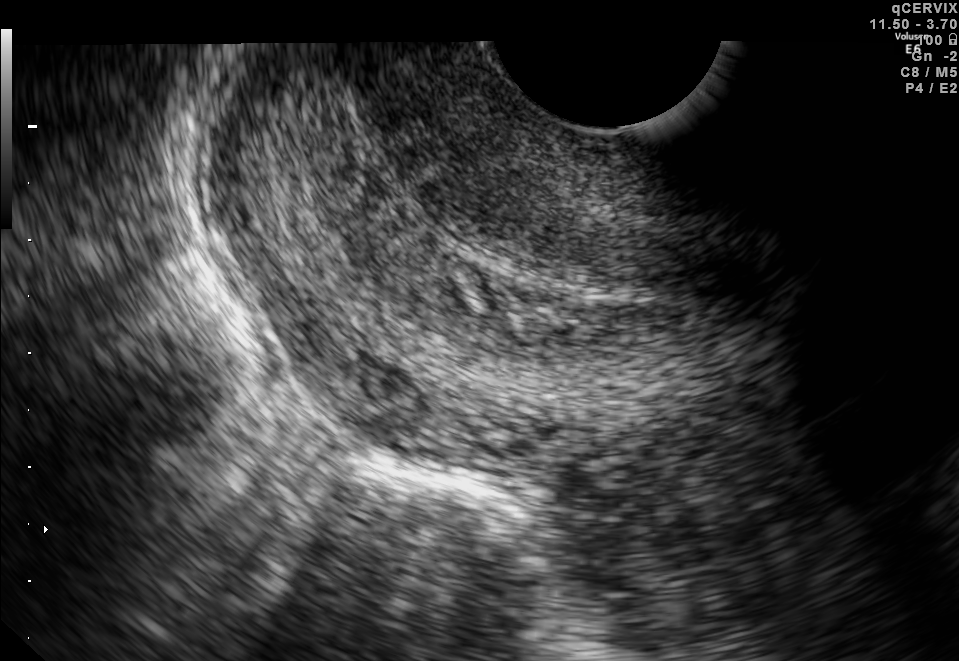
This is a 2D ultrasound frame. Does it show fetal abdomen, fetal brain, fetal femur, fetal thorax, maternal cervix, or other? If it's fetal brain and one of the three standard brain planes (trans-thalamic, trans-cerebellum, trans-ventricular), name which.

Maternal cervix